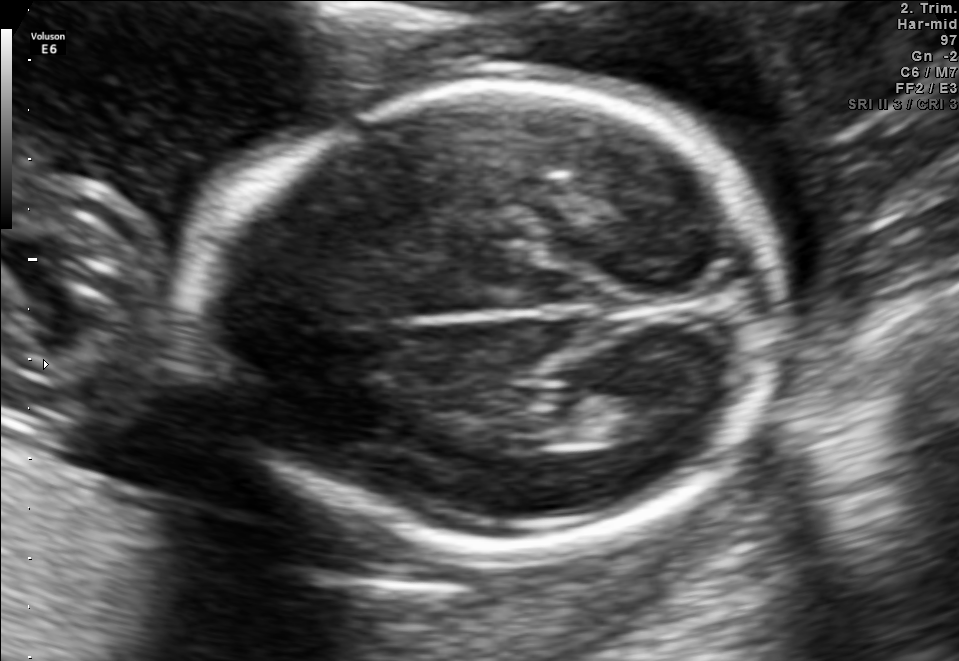
In this fetal brain, trans-thalamic plane, give bounding boxes for the head outline, cavum septum pellucidum (CSP), and lateral ventricle (LV), where visible.

Head: [180,80,789,553]
Lateral ventricle: [592,382,702,447]